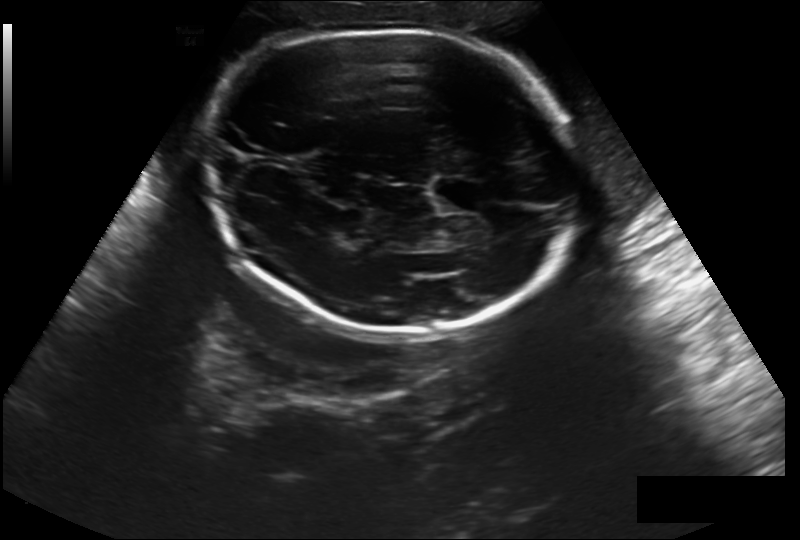
Fetal head ultrasound. Image width: 195.6 mm. Locate the fetal head.

Head: [201,29,579,336]